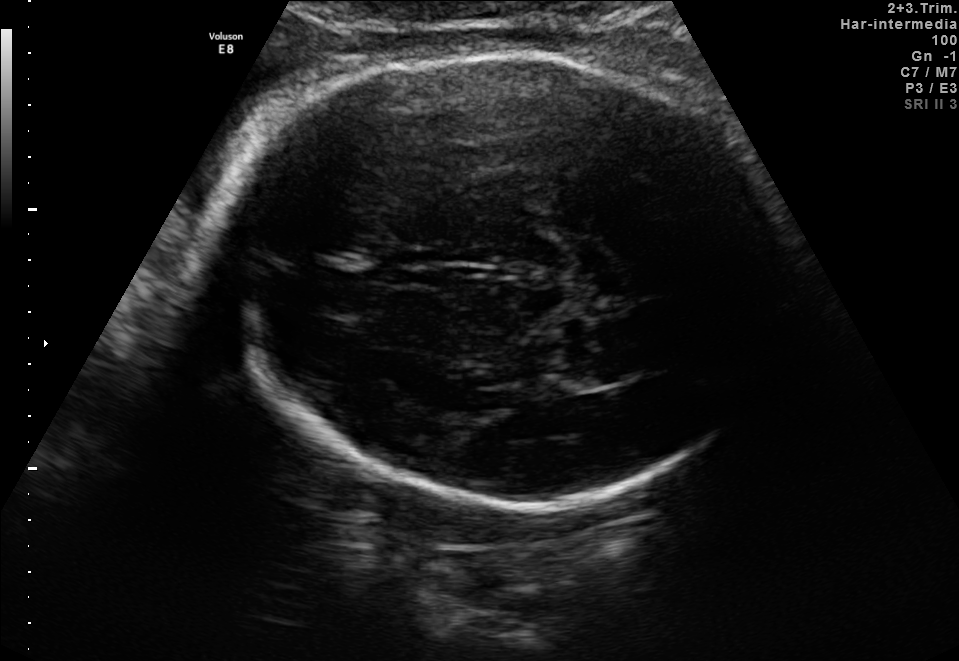
Fetal brain, trans-thalamic plane. Locate the fetal head.

Head: [219,52,788,513]